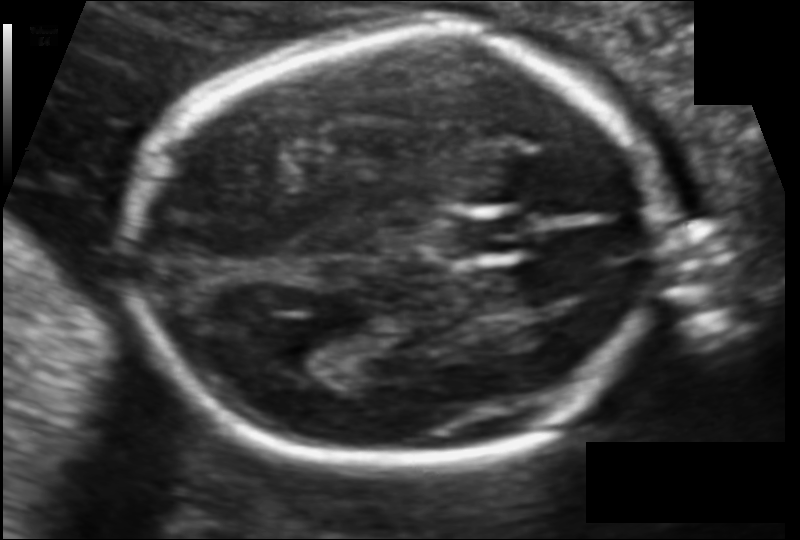
Fetal head ultrasound. Image width: 84.9 mm. Where is the fetal head?

Head bounding box: [132,37,670,467]